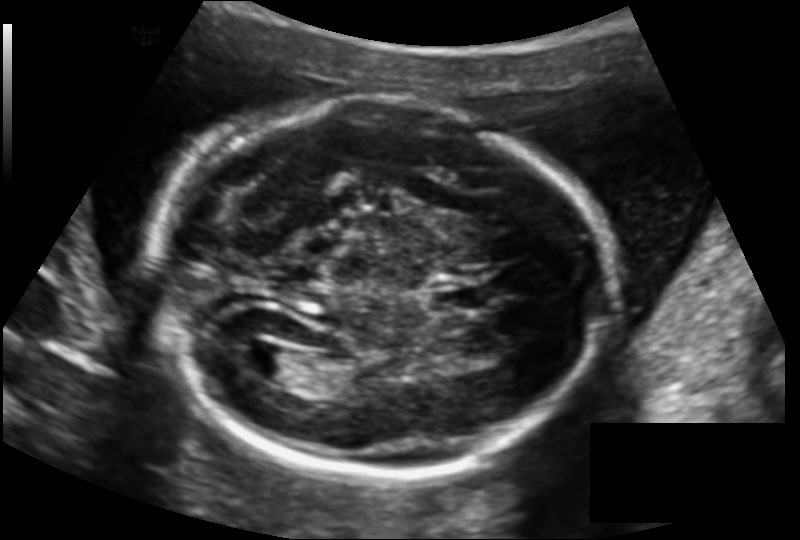
Fetal head ultrasound. Image width: 116.1 mm. Where is the fetal head?

Head bounding box: [155,103,608,475]